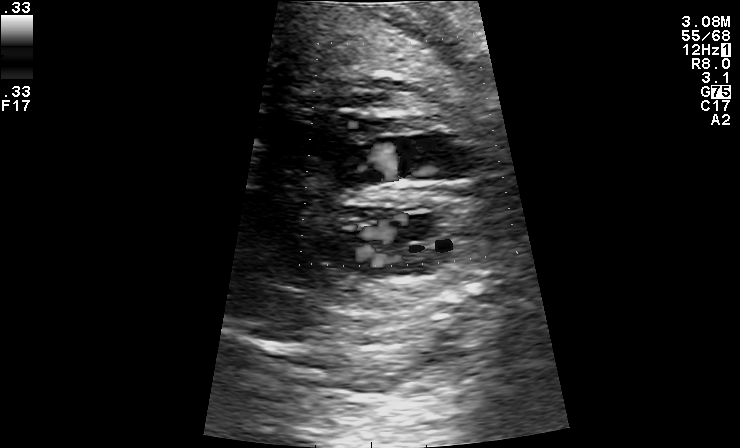
Identify the standard plane in this ultrasound image: fetal abdomen, fetal brain, fetal femur, fetal thorax, maternal cervix, or other. If it's fetal brain and one of the three standard brain planes (trans-thalamic, trans-cerebellum, trans-ventricular), name which.

Other